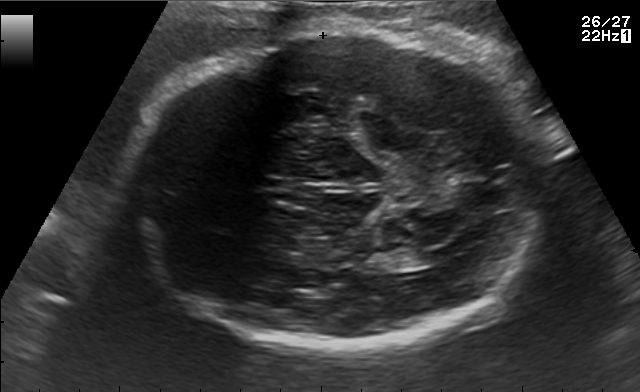
Fetal brain, trans-ventricular plane. Locate the fetal head.

Head: [125,28,554,354]